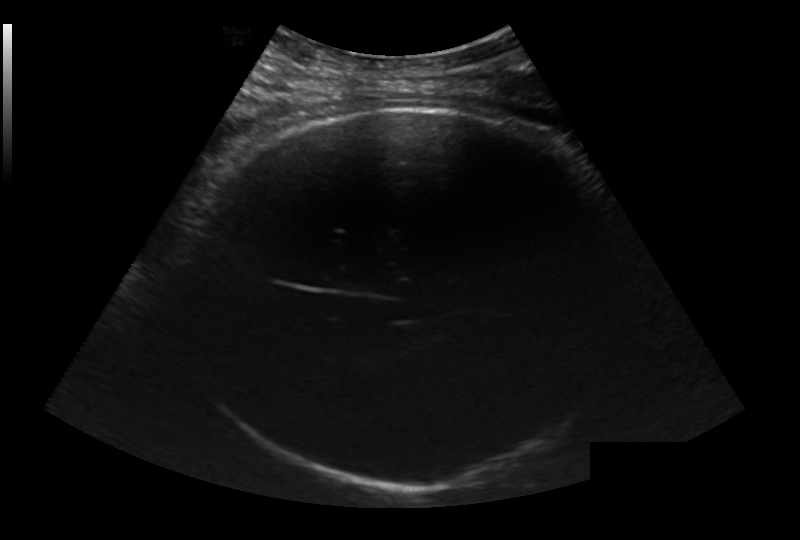
Estimate the fetal head circumference from this 2D ultrasound.

Head circumference: 321.8 mm (image width 188.6 mm).